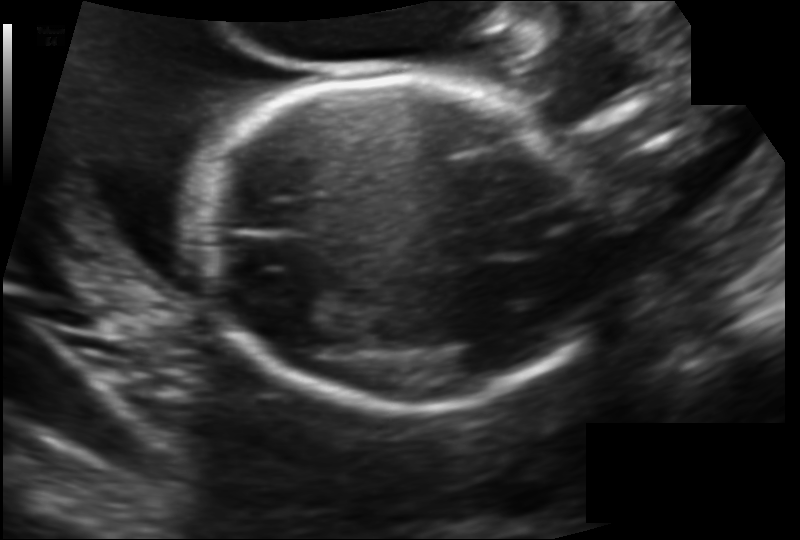
Fetal head ultrasound. Image width: 110.4 mm. Locate the fetal head.

Head: [198,78,604,412]